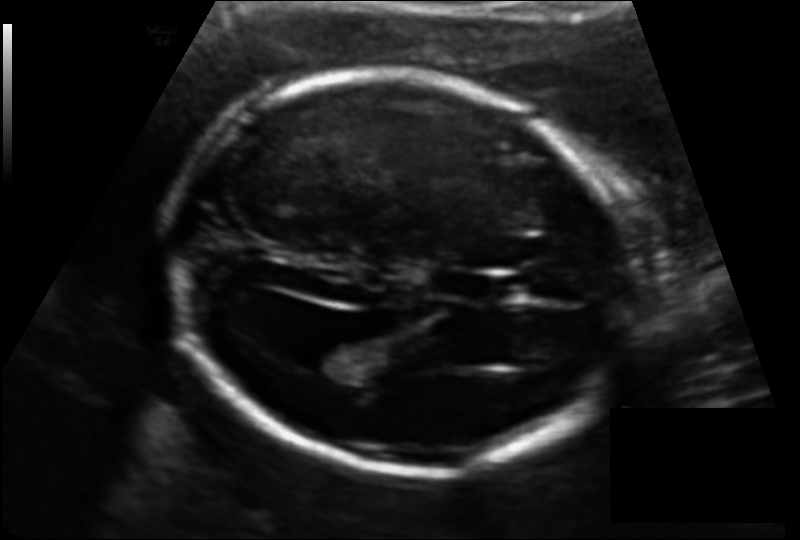
Fetal head ultrasound. Image width: 104.7 mm. Where is the fetal head?

Head bounding box: [163,75,636,471]